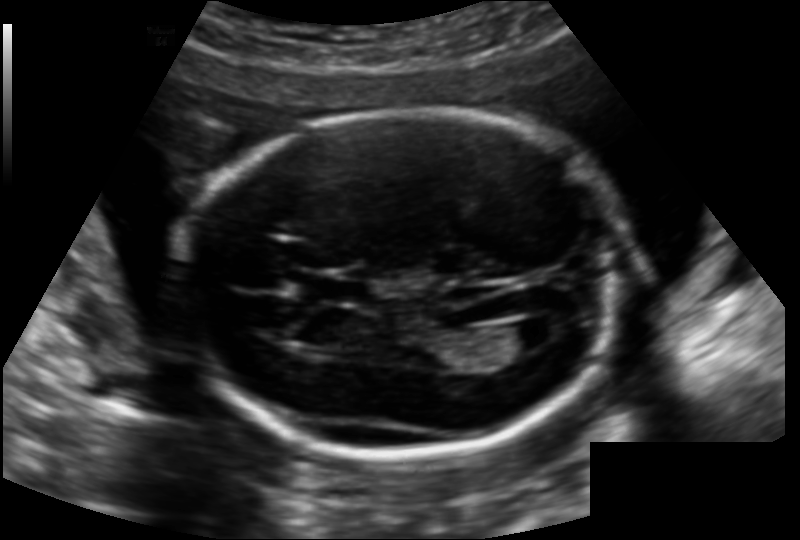
Fetal head ultrasound. Image width: 113.4 mm. Locate the fetal head.

Head: [184,109,618,453]